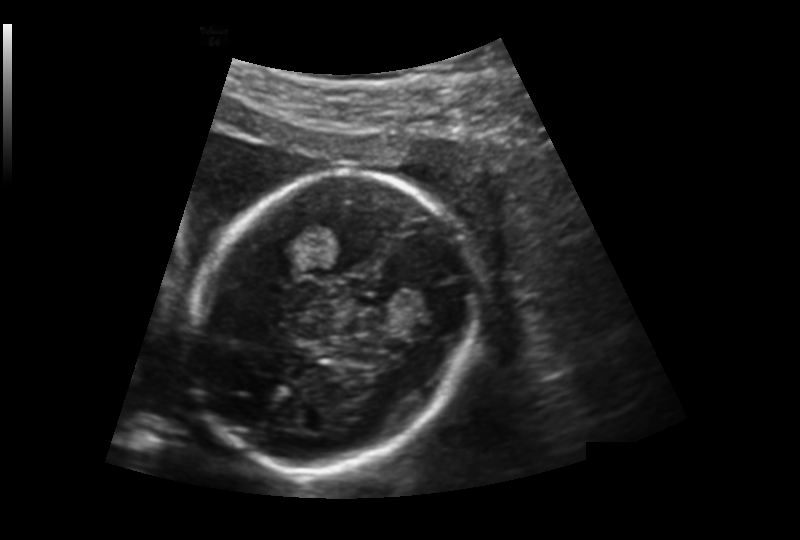
In this fetal head ultrasound, give the bounding box of the fetal head. Image width: 140.4 mm.

[186,171,469,467]